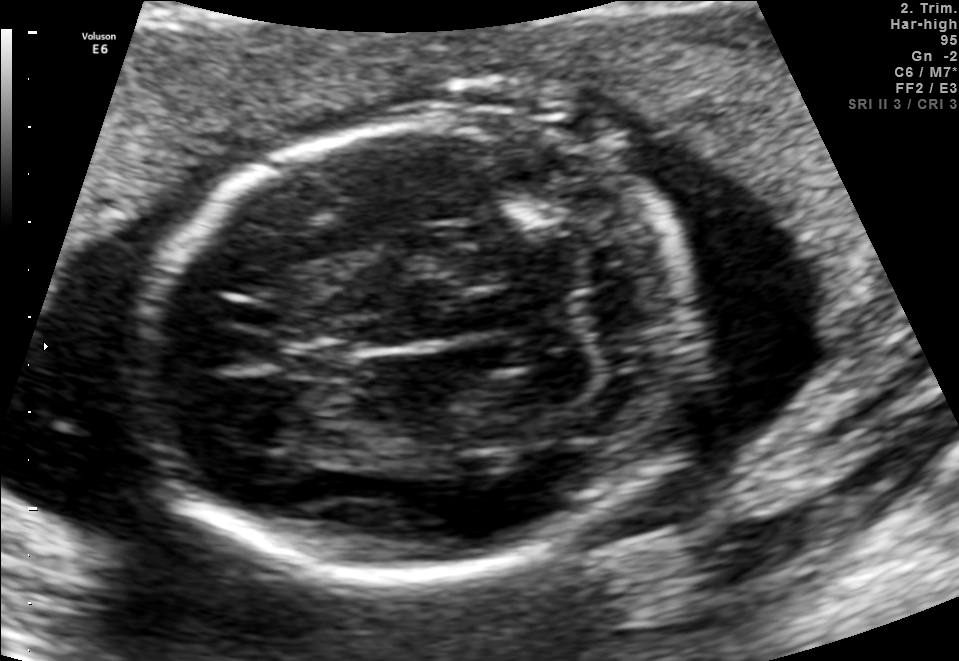
Fetal brain, trans-cerebellum plane. Give [x1,y1,x2,y2] bounding boxes for each visible structure among: fetal head, CSP, LV.

Head: [137,124,688,573]
CSP: [283,340,353,380]